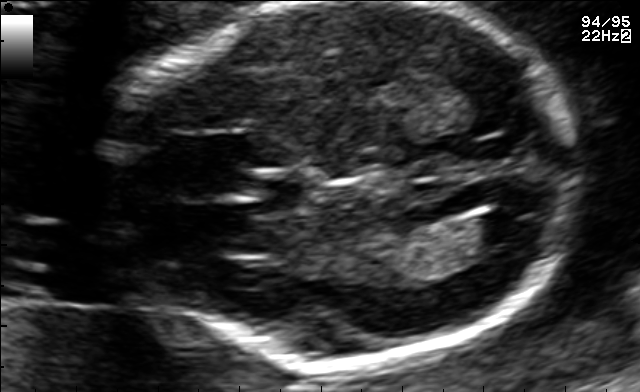
In this fetal brain, trans-ventricular plane, give the bounding box of the lateral ventricle.

[467,202,537,250]